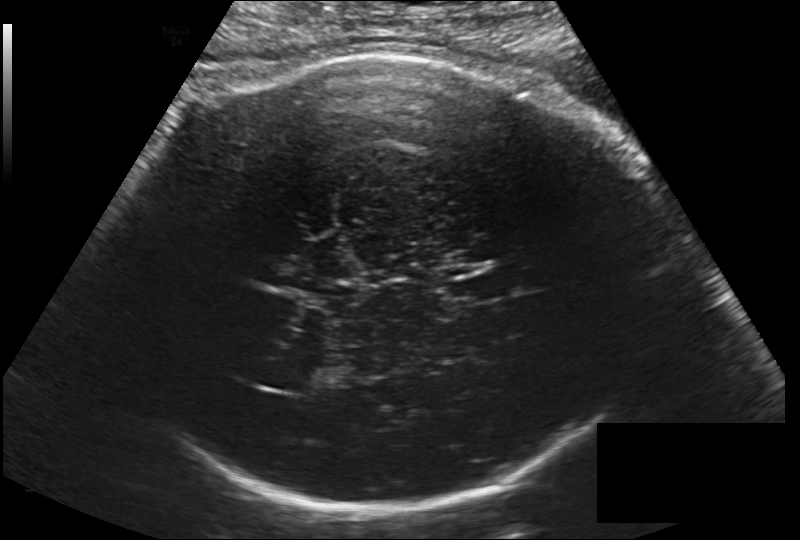
What is the fetal head circumference? Image width is 162.2 mm.

331.7 mm